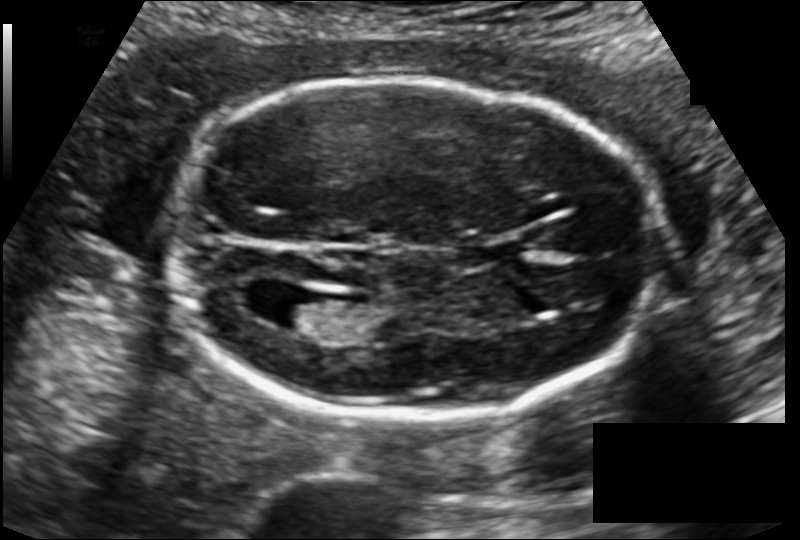
From this fetal ultrasound, estimate the head circumference (image width 103.4 mm).

Head circumference: 174.7 mm.